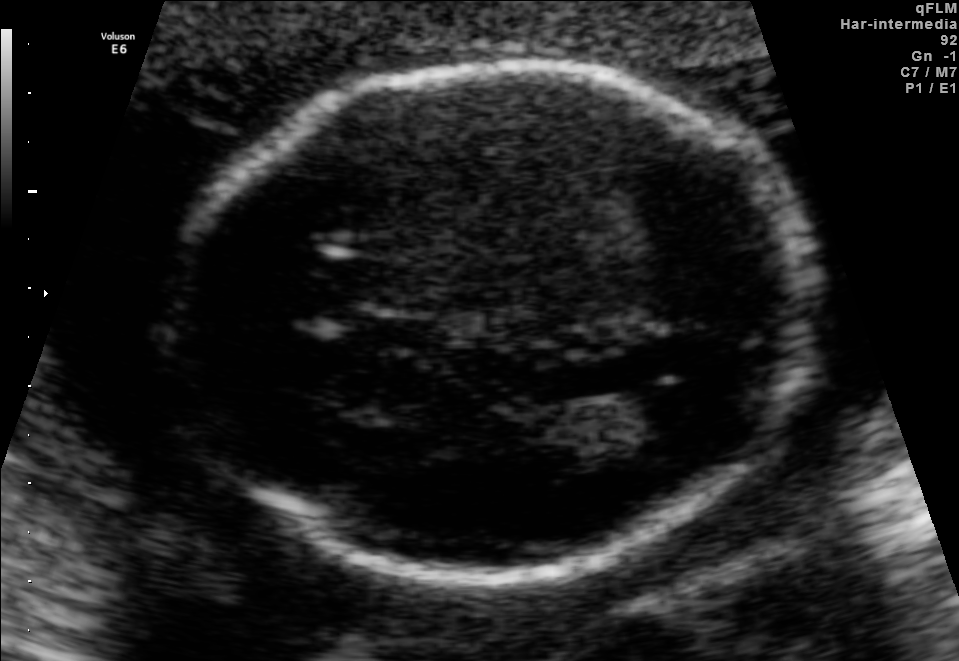
Fetal brain, trans-ventricular plane. Where is the fetal head?

Head bounding box: [159,58,826,589]